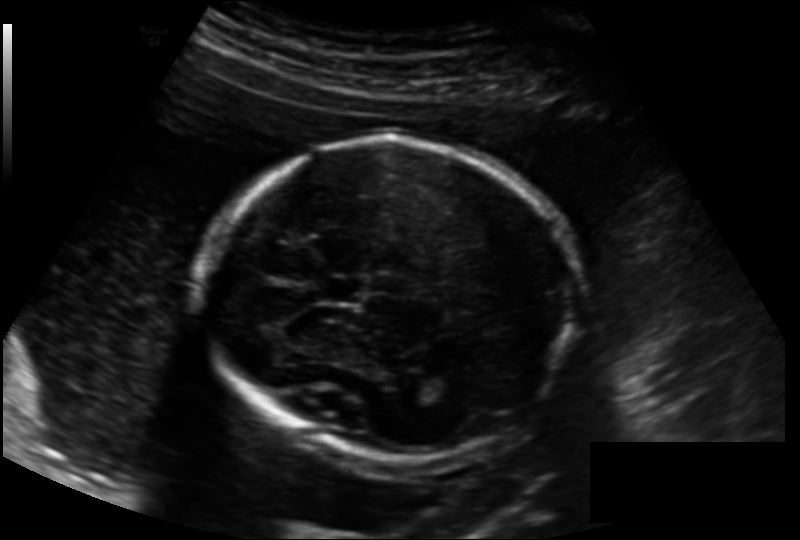
Estimate the fetal head circumference from this 2D ultrasound. Image width: 126.5 mm.

Head circumference: 177.8 mm.